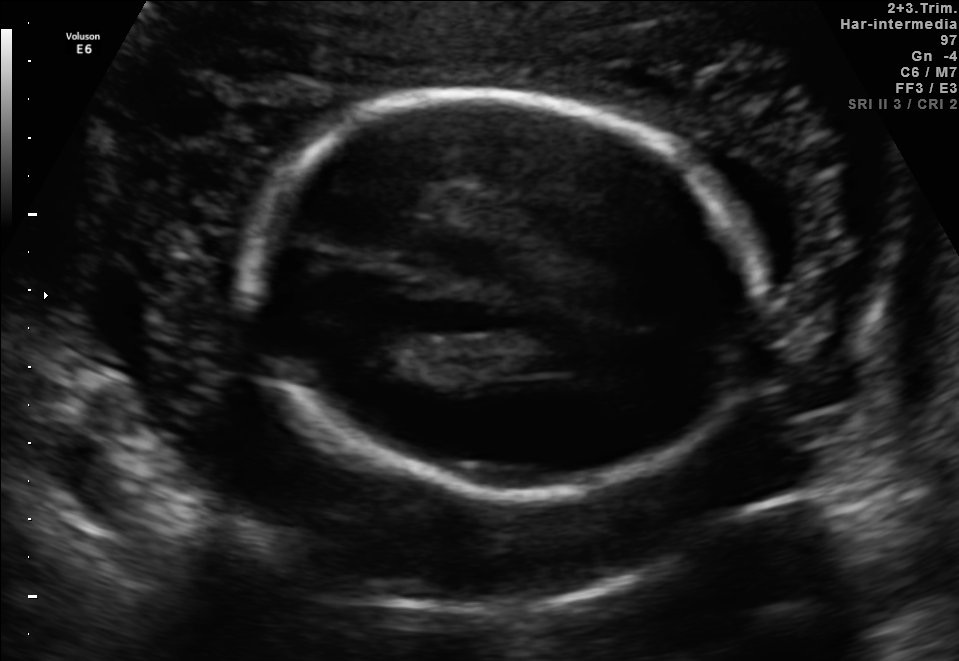
Fetal brain, trans-thalamic plane. Locate the fetal head.

Head: [250,98,765,499]